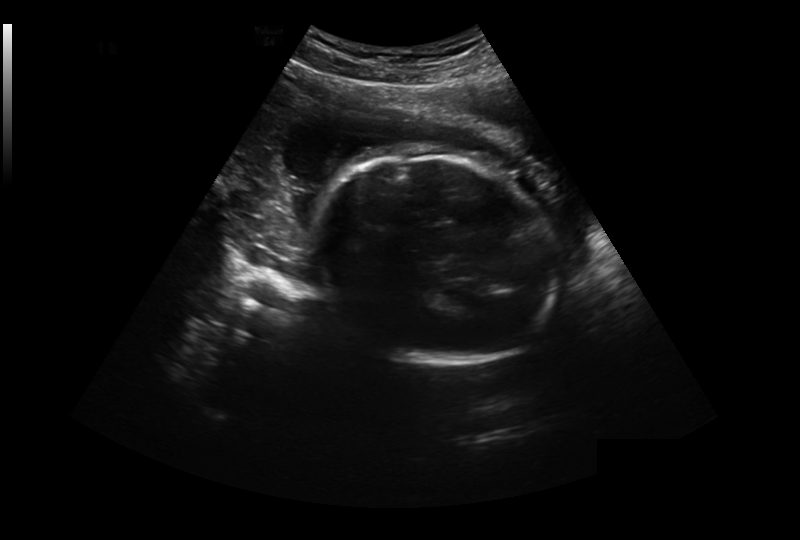
Measure the fetal head circumference shown in this ultrasound image. Image width: 261.2 mm.

Head circumference: 241.7 mm.